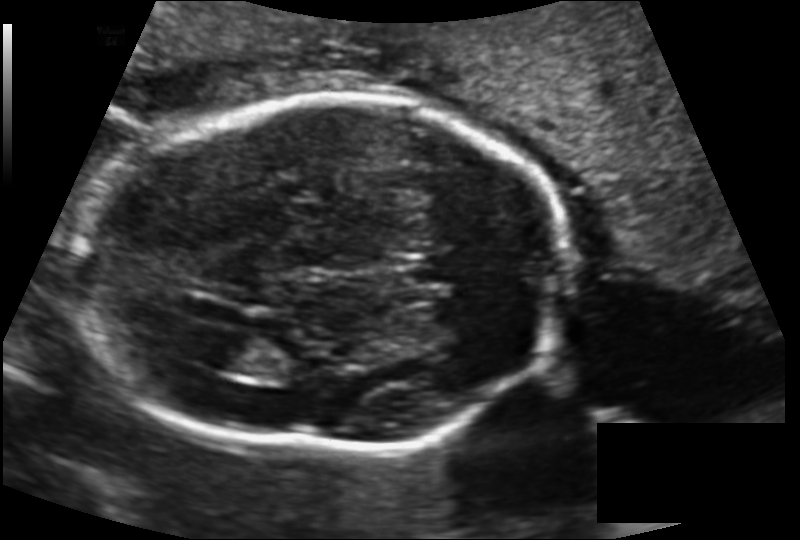
Fetal head ultrasound. Image width: 114.0 mm. Give [x1,y1,x2,y2] bounding boxes for each visible structure among: fetal head, CSP, LV.

Head: [78,96,572,452]
CSP: [401,255,462,285]
Lateral ventricle: [202,330,273,378]